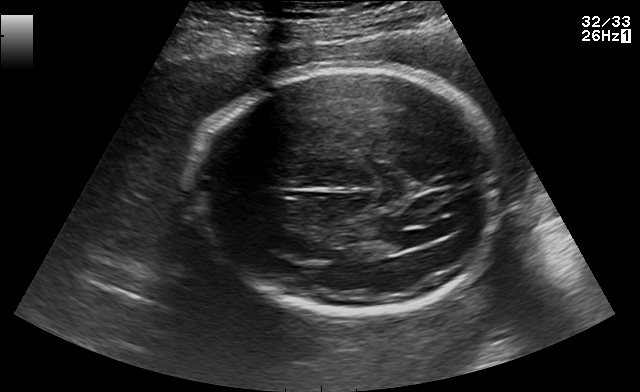
In this fetal brain, trans-ventricular plane, give the bounding box of the lateral ventricle.

[382,217,440,255]